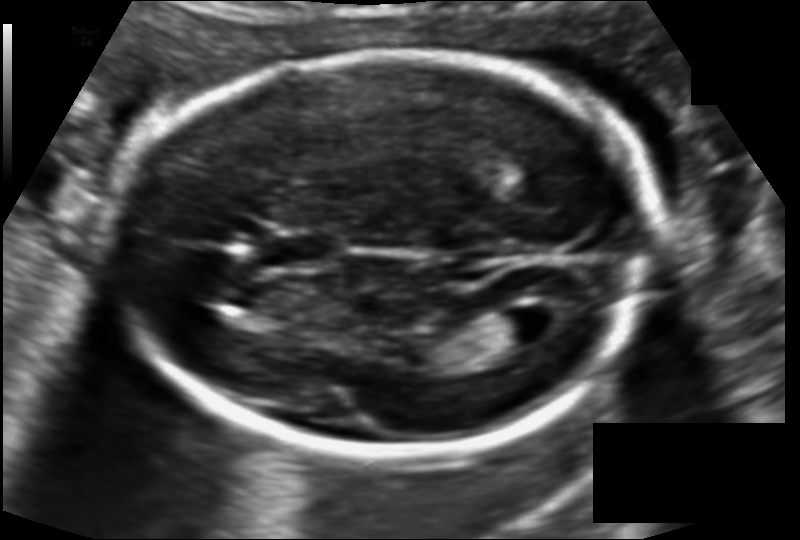
What is the fetal head circumference? Image width is 92.2 mm.

178.0 mm